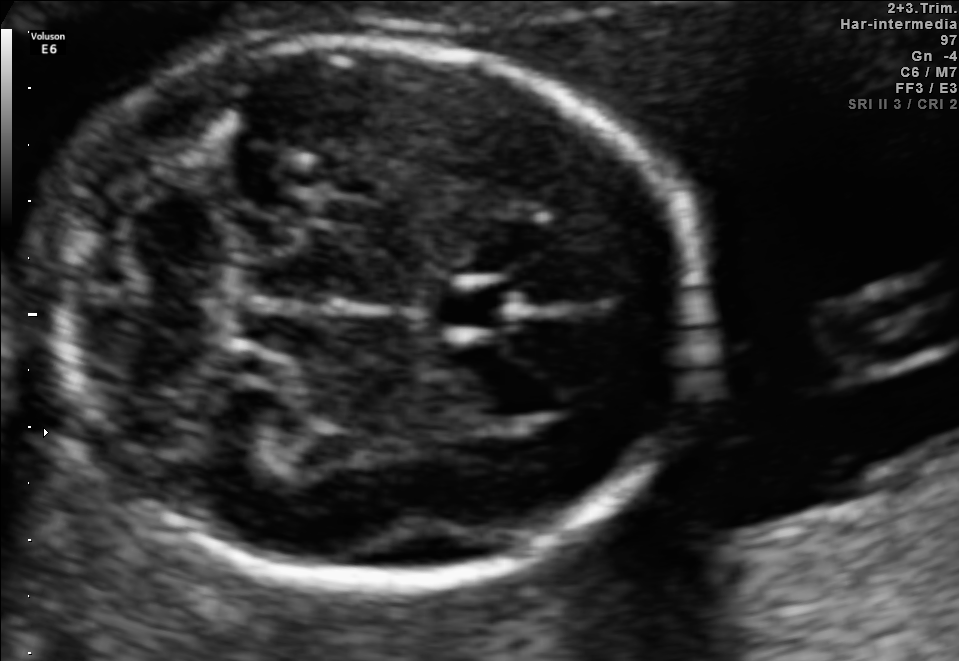
Fetal brain, trans-cerebellum plane. Locate the fetal head.

Head: [38,39,701,588]